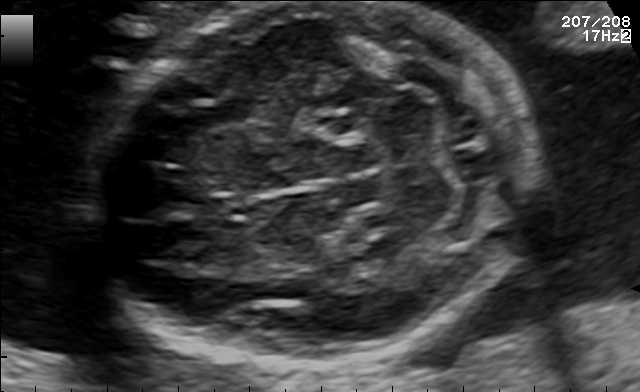
Fetal brain, trans-cerebellum plane. Where is the fetal head?

Head bounding box: [88,4,537,362]